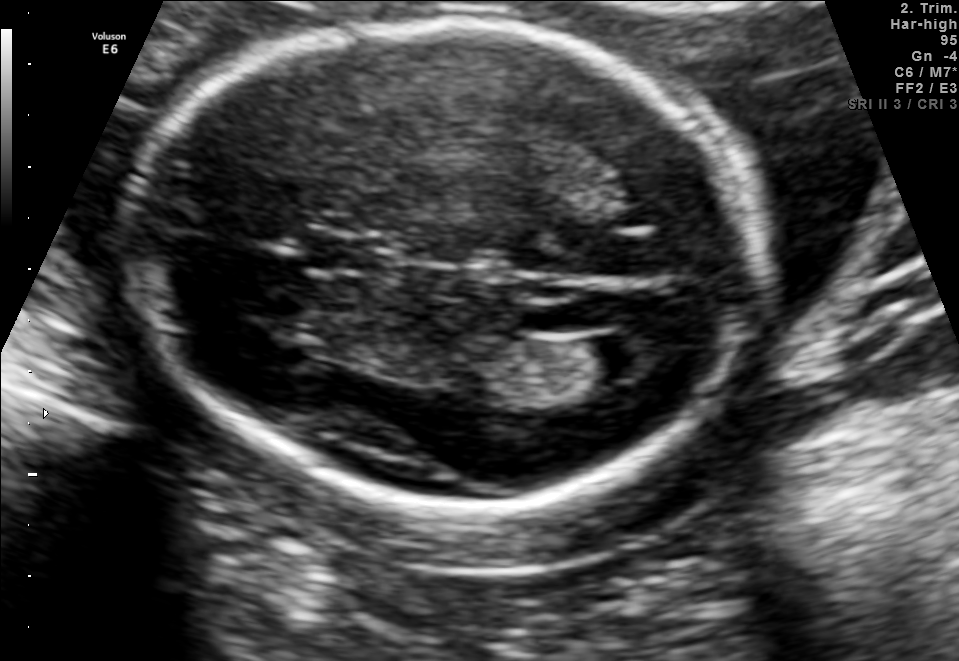
This is a 2D ultrasound frame. Does it show fetal abdomen, fetal brain, fetal femur, fetal thorax, maternal cervix, or other? If it's fetal brain and one of the three standard brain planes (trans-thalamic, trans-cerebellum, trans-ventricular), name which.

Fetal brain (trans-ventricular plane)